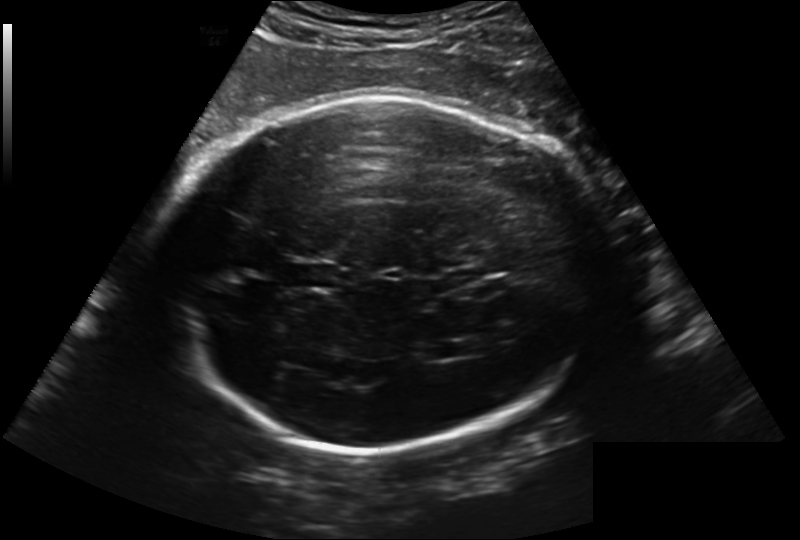
In this fetal head ultrasound, give the bounding box of the lateral ventricle. Image width: 192.7 mm.

[422,339,463,363]